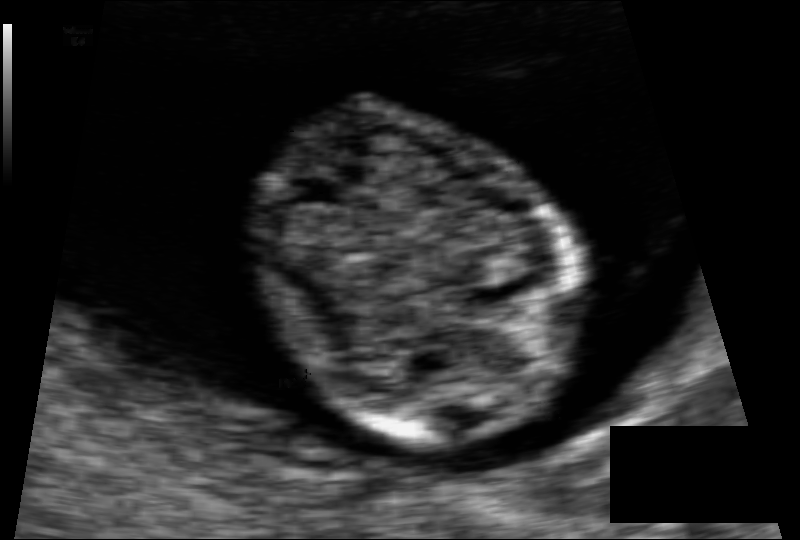
Estimate the fetal head circumference from this 2D ultrasound. Image width: 49.5 mm.

Head circumference: 65.7 mm.